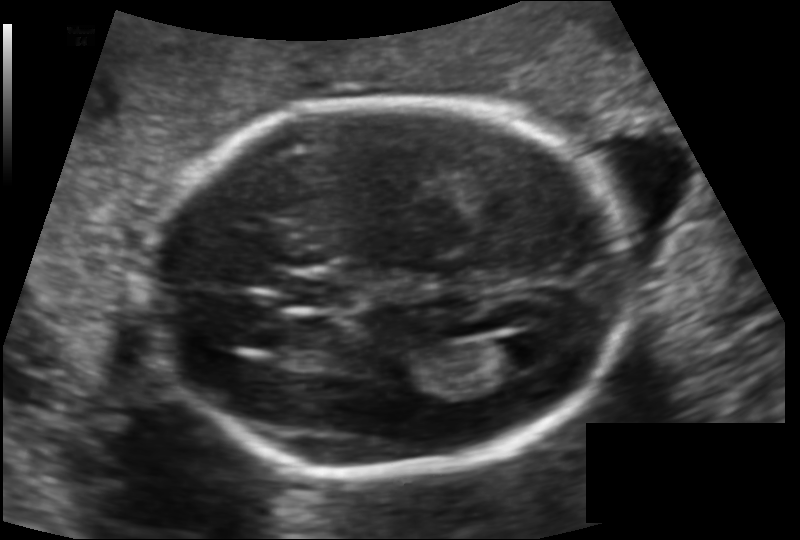
In this fetal head ultrasound, give the bounding box of the lateral ventricle. Image width: 100.1 mm.

[482,328,552,378]